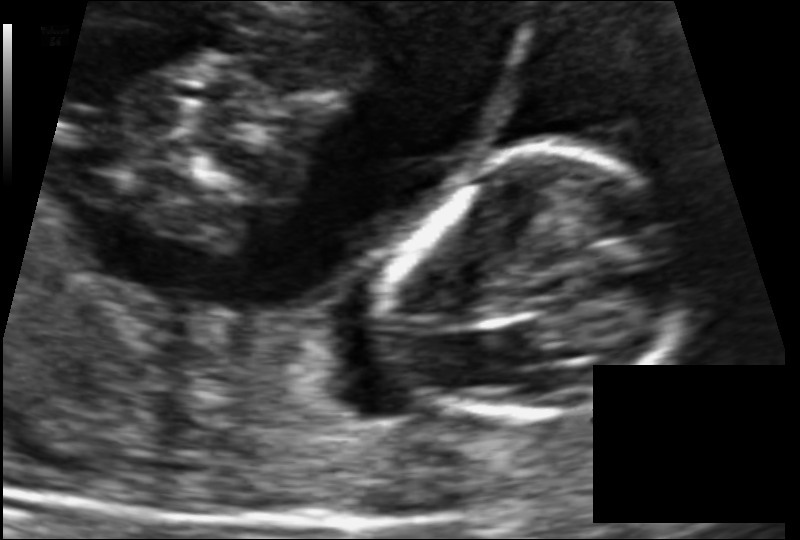
Fetal head ultrasound. Image width: 69.1 mm. Where is the fetal head?

Head bounding box: [383,154,682,437]